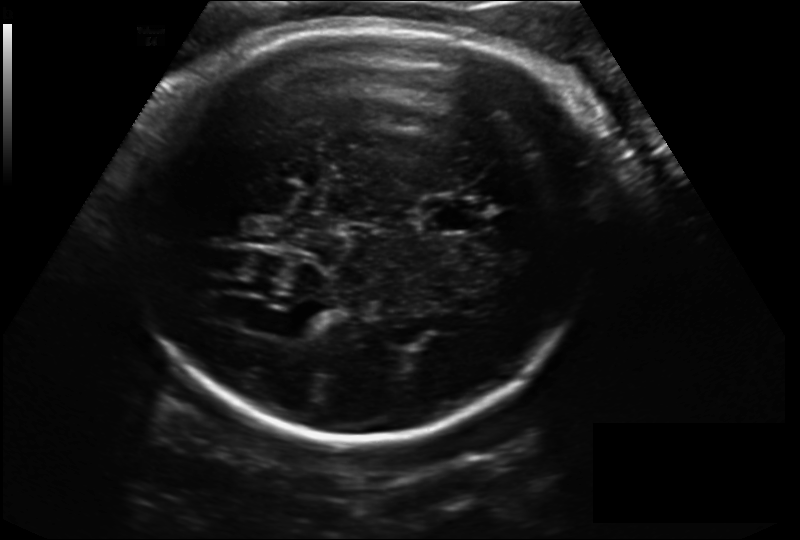
Fetal head ultrasound. Image width: 158.7 mm. Where is the fetal head?

Head bounding box: [133,22,603,438]